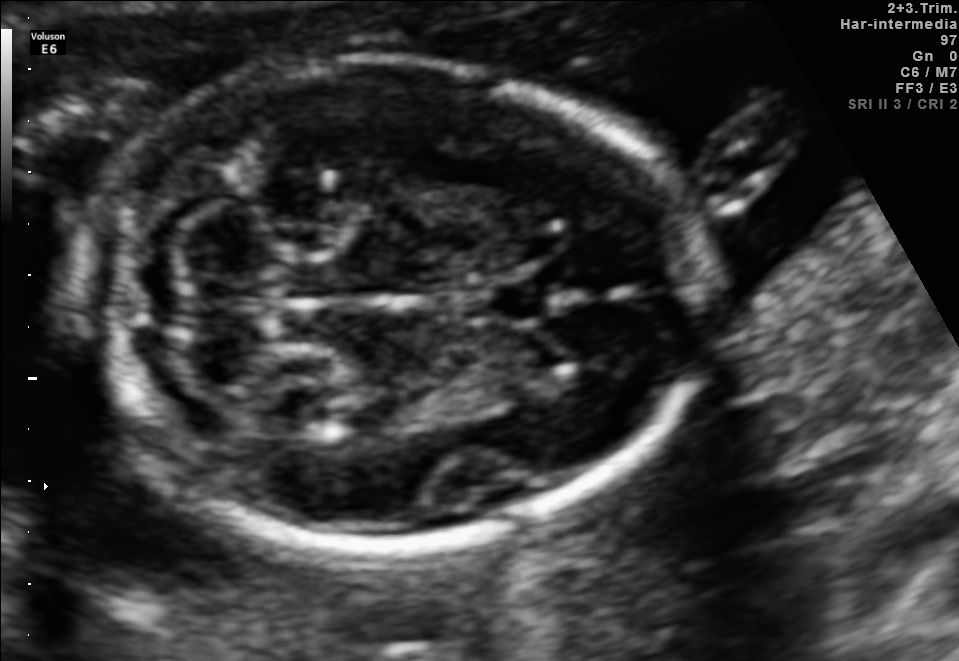
Fetal brain, trans-cerebellum plane. Where is the fetal head?

Head bounding box: [82,60,701,545]